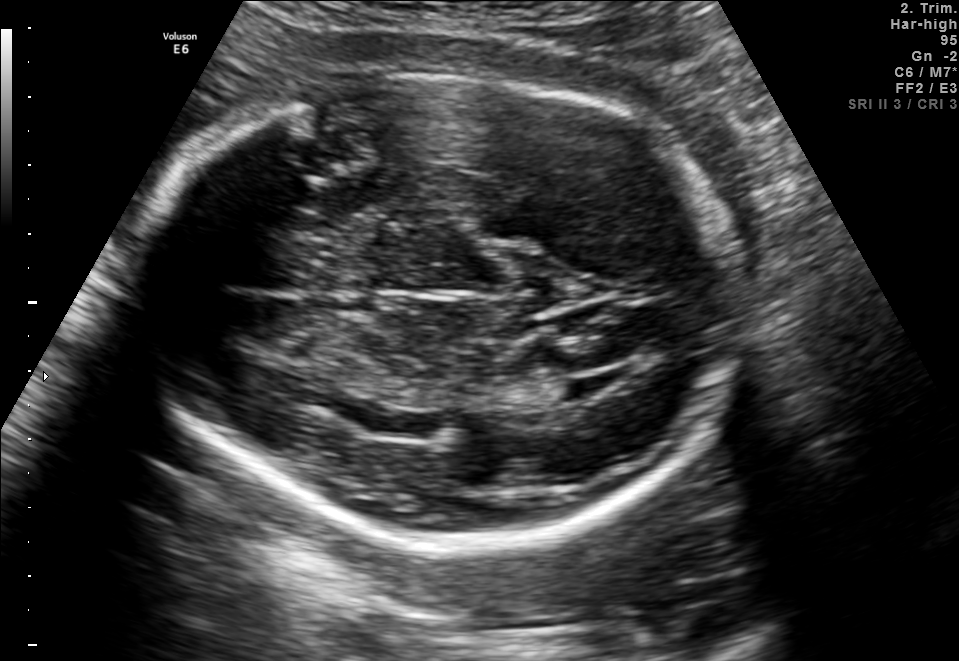
In this fetal brain, trans-thalamic plane, give the bounding box of the fetal head.

[138,78,739,541]